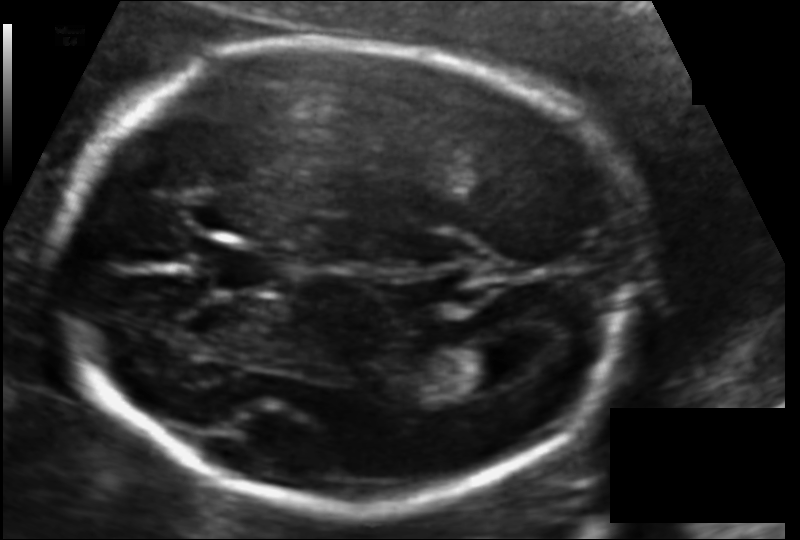
Fetal head ultrasound. Image width: 92.7 mm. Where is the cavum septum pellucidum?

CSP bounding box: [205,241,287,296]